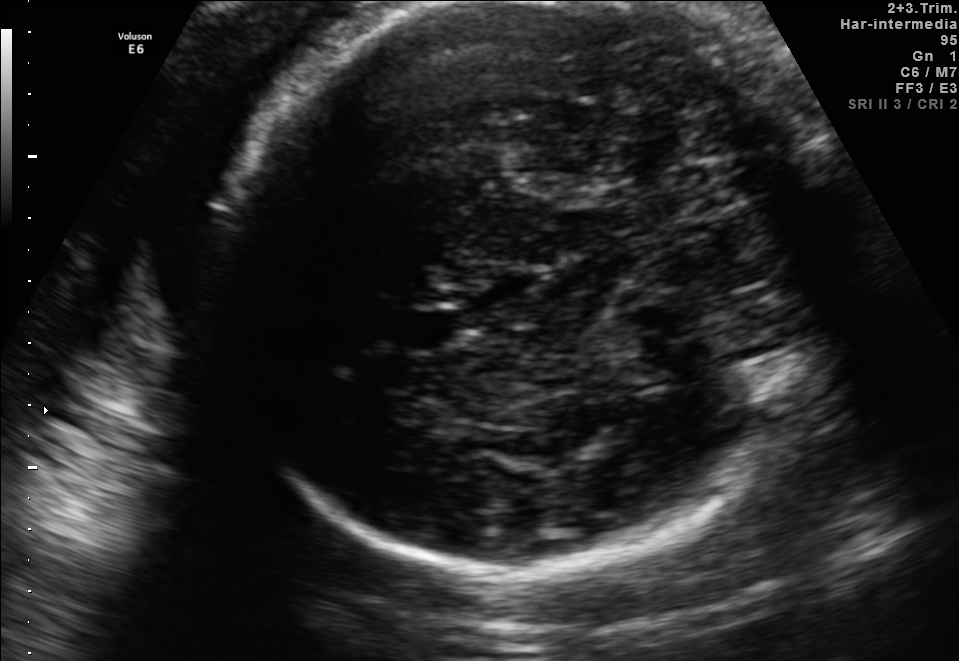
This is a 2D ultrasound frame. Does it show fetal abdomen, fetal brain, fetal femur, fetal thorax, maternal cervix, or other? If it's fetal brain and one of the three standard brain planes (trans-thalamic, trans-cerebellum, trans-ventricular), name which.

Fetal brain (trans-thalamic plane)